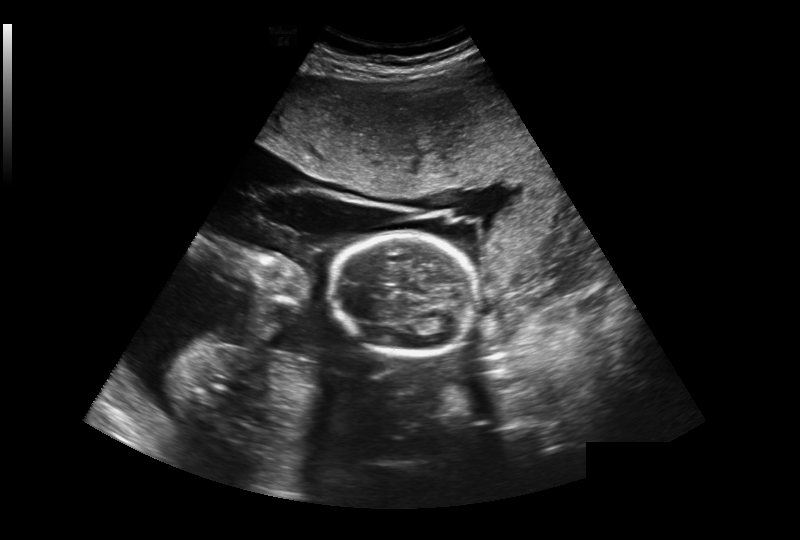
Fetal head ultrasound. Image width: 314.6 mm. Locate the lateral ventricle.

Lateral ventricle: [434,318,456,331]